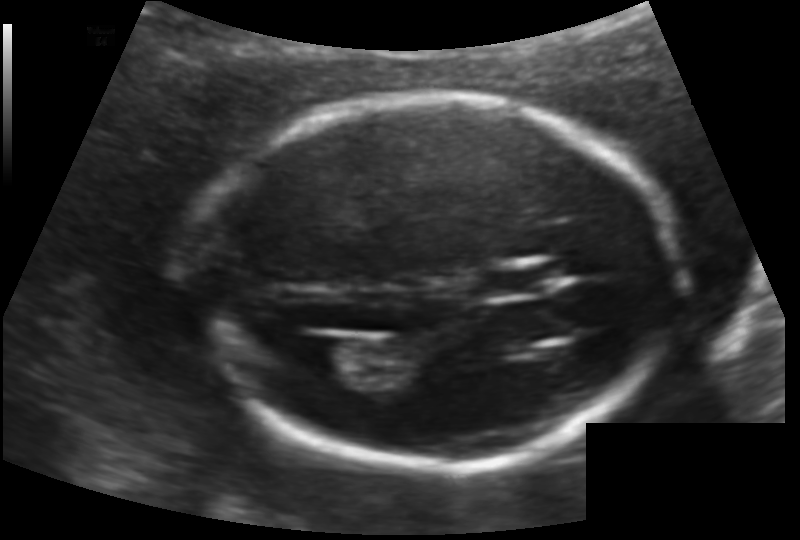
In this fetal head ultrasound, give bounding boxes for the head outline, cavum septum pellucidum (CSP), and lateral ventricle (LV), where visible. Image width: 99.5 mm.

Head: [193,96,666,469]
CSP: [475,261,546,303]
Lateral ventricle: [300,332,358,378]